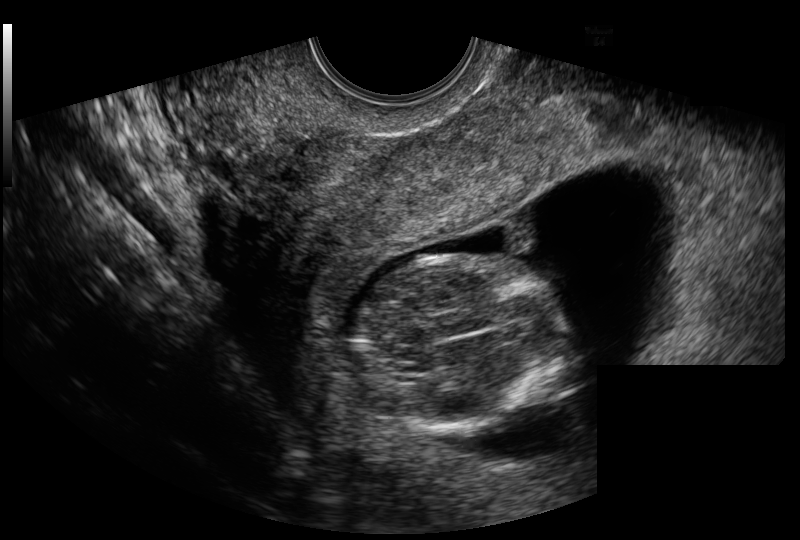
What is the fetal head circumference? Image width is 103.2 mm.

82.6 mm